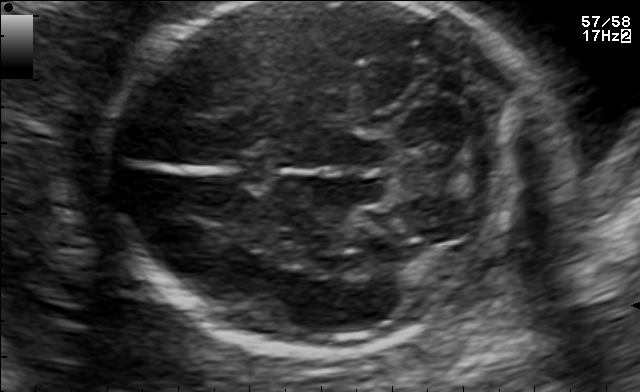
Fetal brain, trans-cerebellum plane. Where is the cavum septum pellucidum?

CSP bounding box: [227,153,279,185]